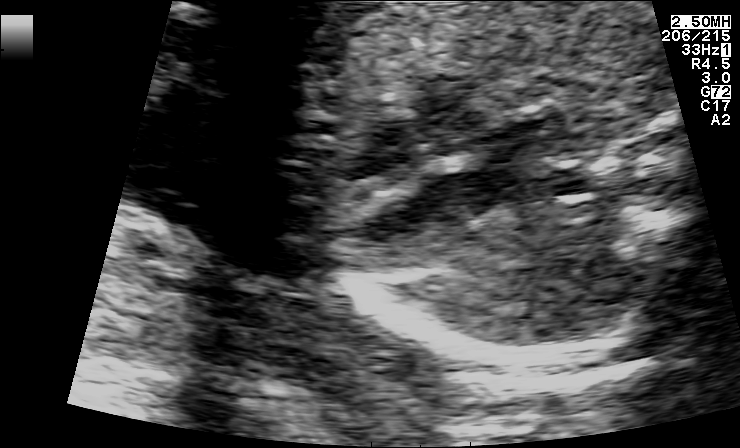
Classify this ultrasound image as one of these — fetal abdomen, fetal brain, fetal femur, fetal thorax, maternal cervix, or other. If it's fetal brain and one of the three standard brain planes (trans-thalamic, trans-cerebellum, trans-ventricular), name which.

Fetal thorax